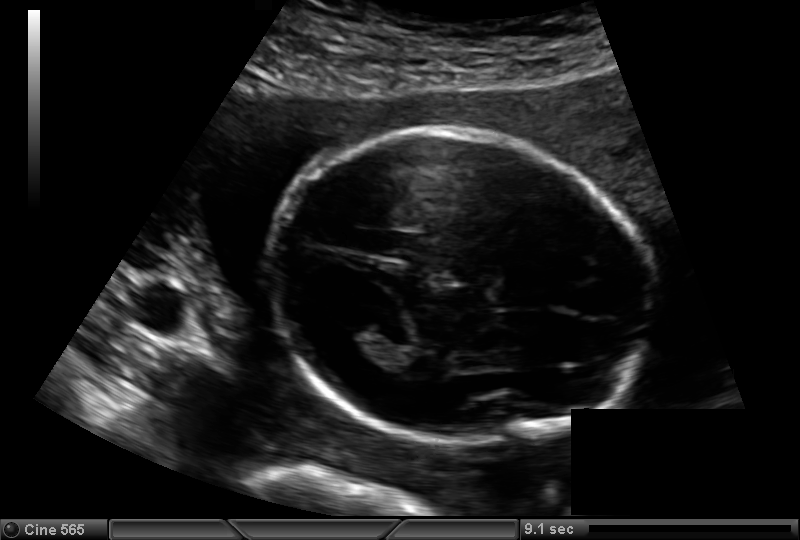
From this fetal ultrasound, estimate the head circumference (image width 113.5 mm).

Head circumference: 160.4 mm.